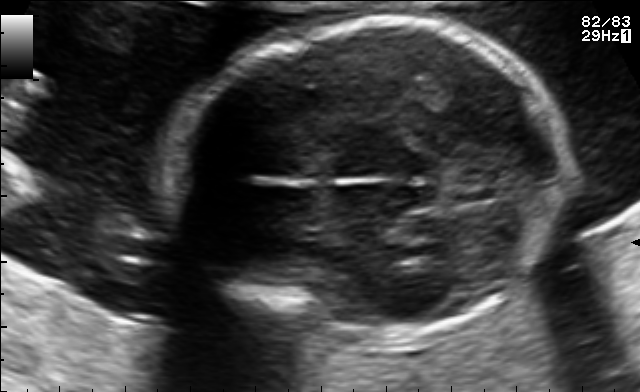
Identify the standard plane in this ultrasound image: fetal abdomen, fetal brain, fetal femur, fetal thorax, maternal cervix, or other. If it's fetal brain and one of the three standard brain planes (trans-thalamic, trans-cerebellum, trans-ventricular), name which.

Fetal brain (trans-thalamic plane)